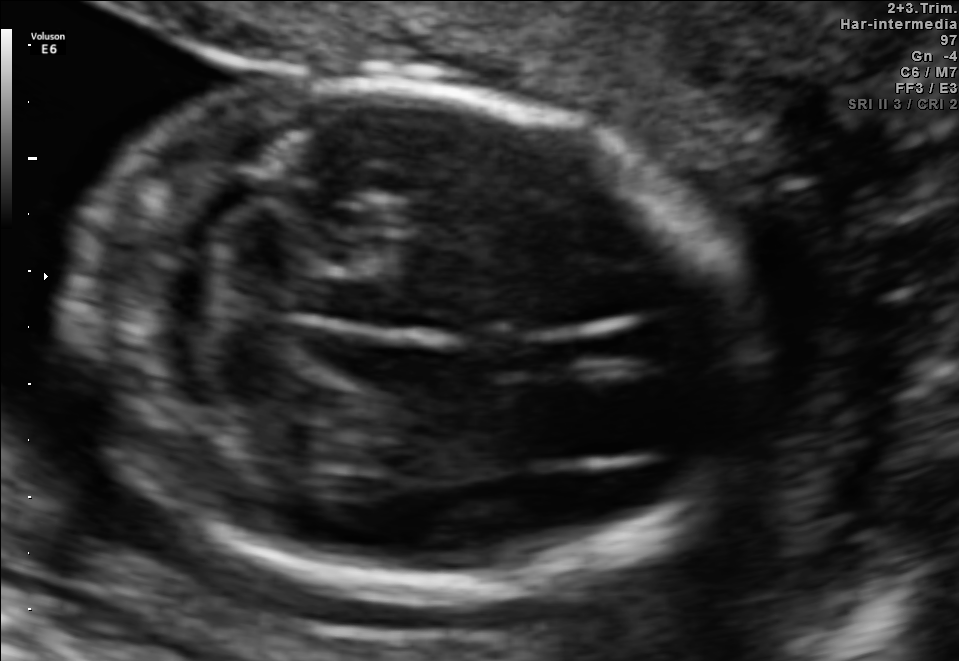
Fetal brain, trans-cerebellum plane. Give [x1,y1,x2,y2] bounding boxes for each visible structure among: fetal head, CSP, LV.

Head: [69,84,750,585]
CSP: [478,330,581,381]